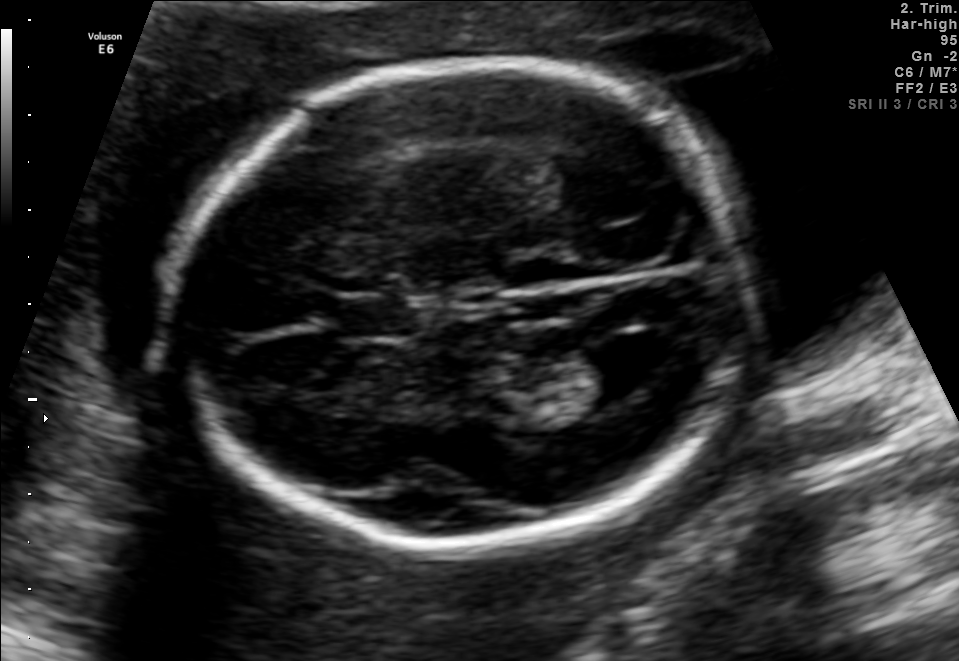
In this fetal brain, trans-ventricular plane, give the bounding box of the cavum septum pellucidum.

[318,294,424,342]